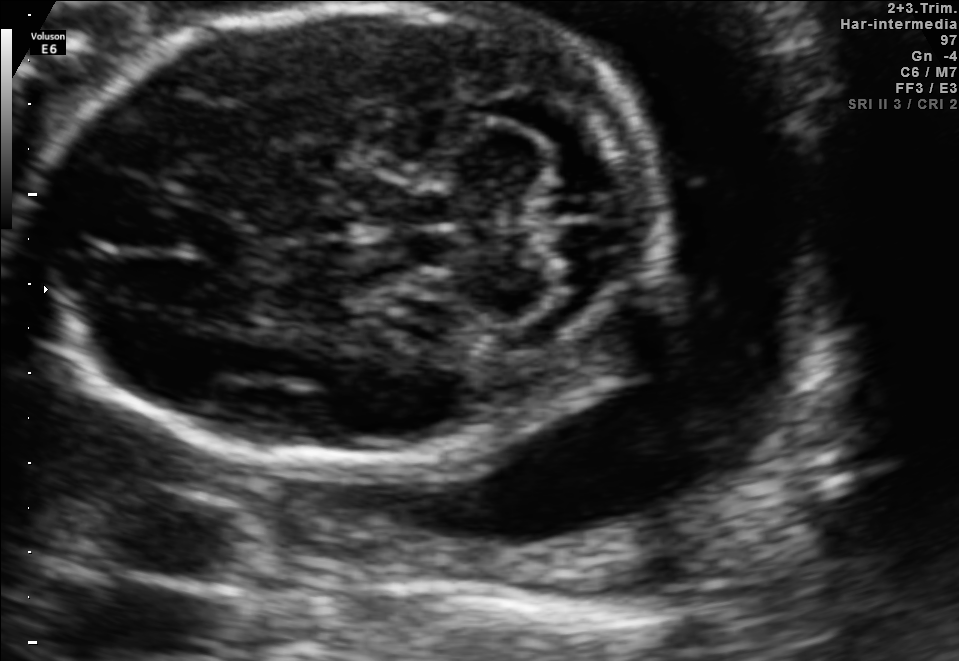
Fetal brain, trans-cerebellum plane. Locate the fetal head.

Head: [39,3,664,472]